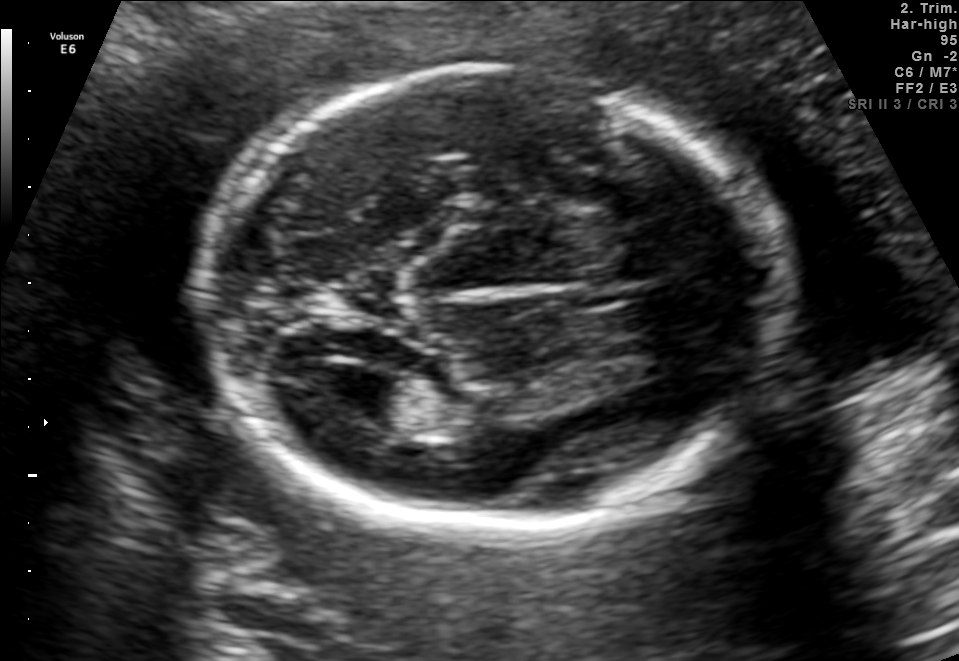
In this fetal brain, trans-ventricular plane, give the bounding box of the cavum septum pellucidum.

[575,259,668,311]